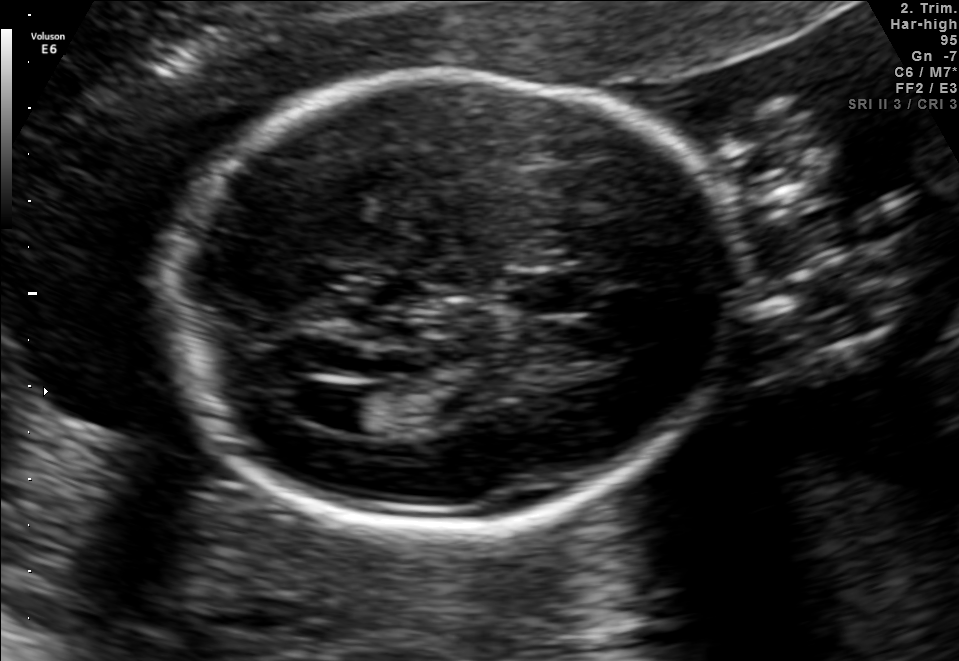
This is a 2D ultrasound frame. Does it show fetal abdomen, fetal brain, fetal femur, fetal thorax, maternal cervix, or other? If it's fetal brain and one of the three standard brain planes (trans-thalamic, trans-cerebellum, trans-ventricular), name which.

Fetal brain (trans-ventricular plane)